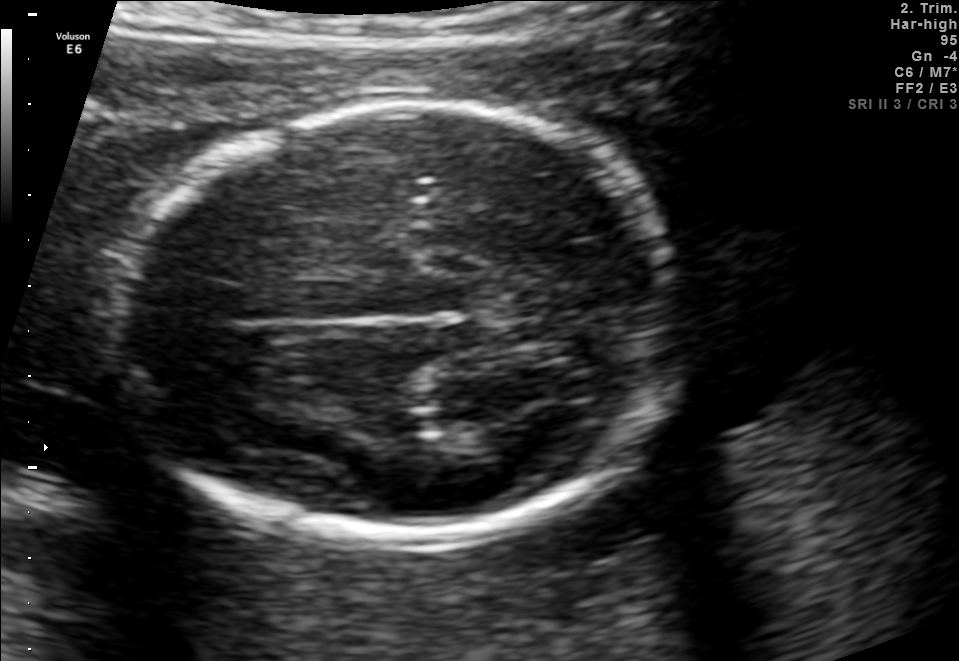
Fetal brain, trans-thalamic plane. Locate the lateral ventricle.

Lateral ventricle: [465,411,549,458]